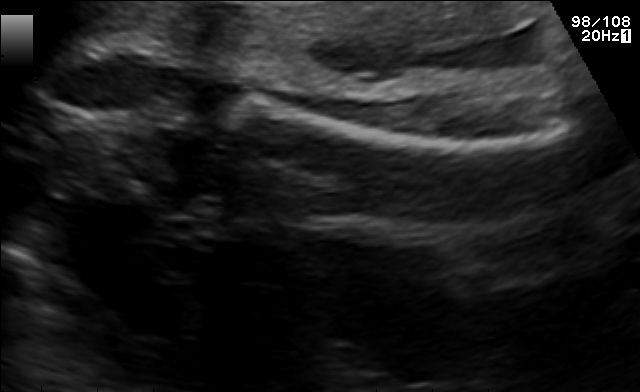
Identify the standard plane in this ultrasound image: fetal abdomen, fetal brain, fetal femur, fetal thorax, maternal cervix, or other. If it's fetal brain and one of the three standard brain planes (trans-thalamic, trans-cerebellum, trans-ventricular), name which.

Fetal femur